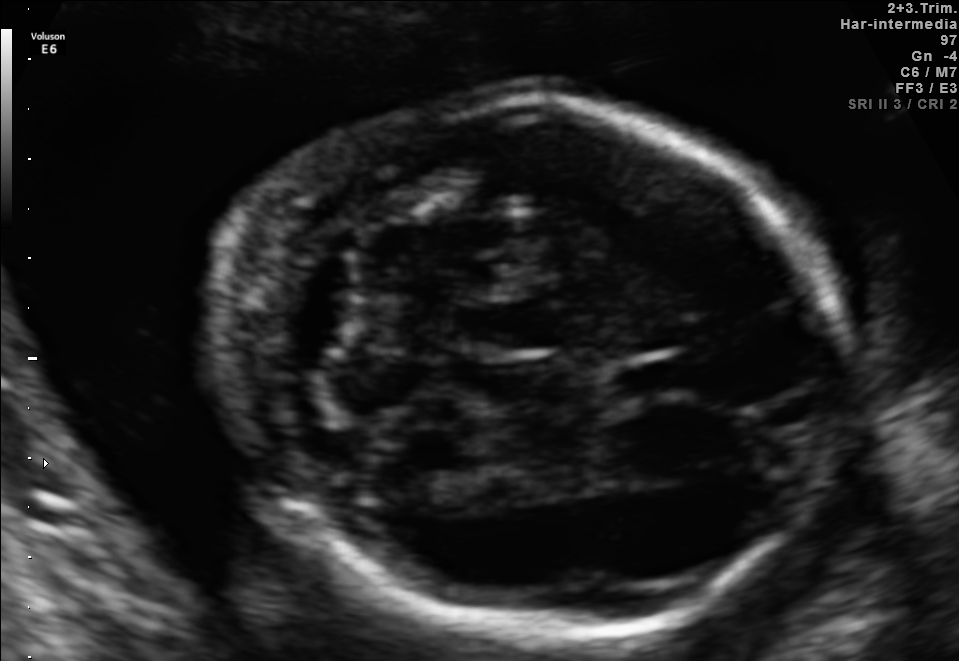
Identify the standard plane in this ultrasound image: fetal abdomen, fetal brain, fetal femur, fetal thorax, maternal cervix, or other. If it's fetal brain and one of the three standard brain planes (trans-thalamic, trans-cerebellum, trans-ventricular), name which.

Fetal brain (trans-cerebellum plane)